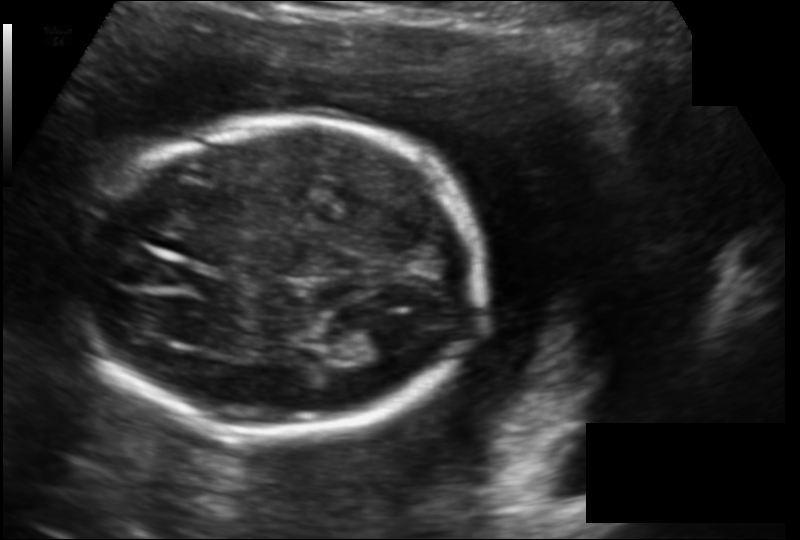
Fetal head ultrasound. Image width: 113.3 mm. Locate the fetal head and, if visible, the cavum septum pellucidum (CSP) and lateral ventricle (LV). Give bounding boxes as [x1,y1,x2,y2].

Head: [75,119,481,434]
Lateral ventricle: [350,315,418,367]